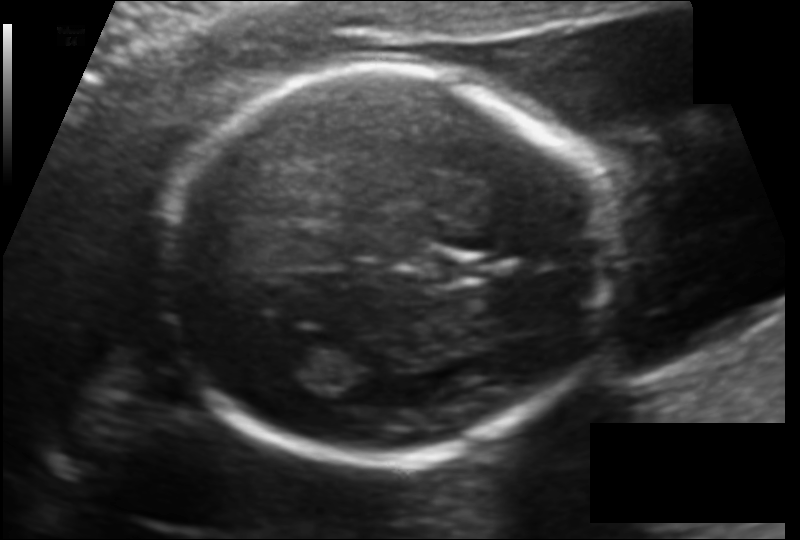
What is the fetal head circumference? Image width is 98.0 mm.

168.5 mm